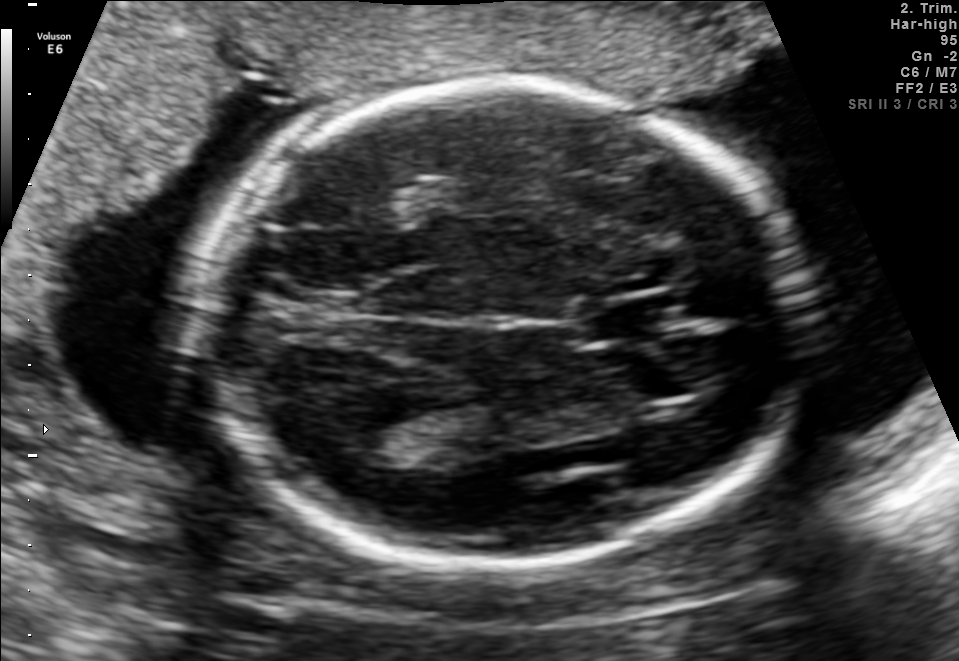
Fetal brain, trans-thalamic plane. Locate the cavum septum pellucidum.

CSP: [583,291,675,344]